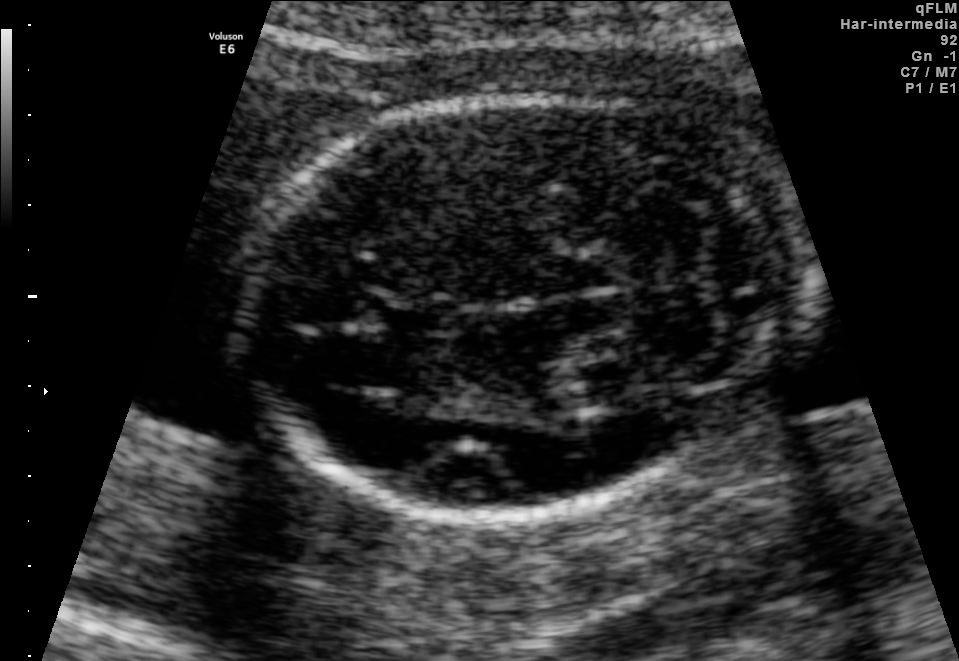
Fetal brain, trans-cerebellum plane. Locate the fetal head.

Head: [249,95,810,516]